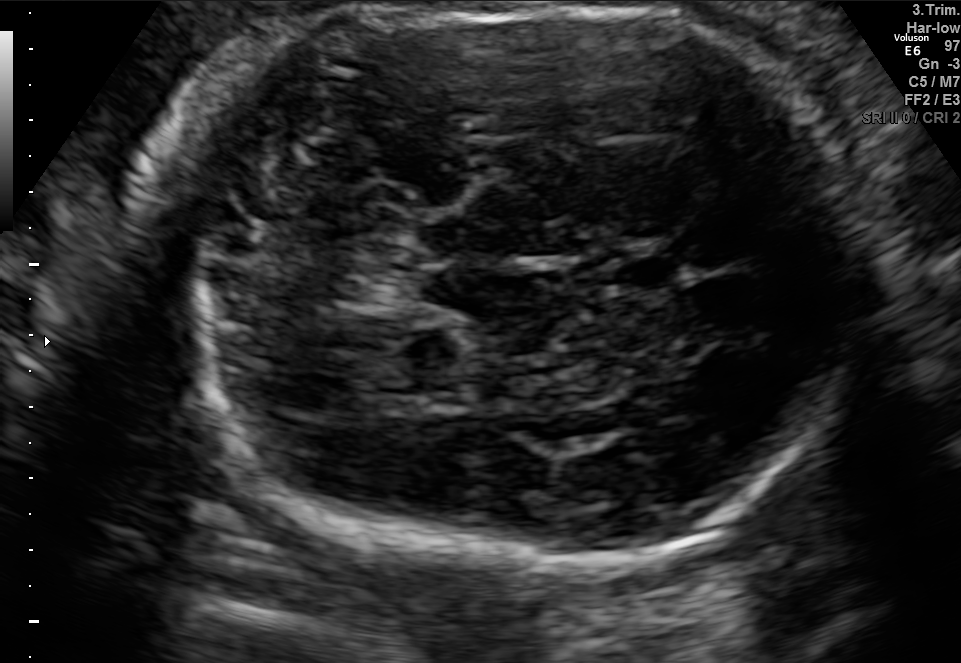
Fetal brain, trans-cerebellum plane. Give [x1,y1,x2,y2] bounding boxes for each visible structure among: fetal head, CSP, LV.

Head: [160,8,879,563]
CSP: [601,242,693,305]